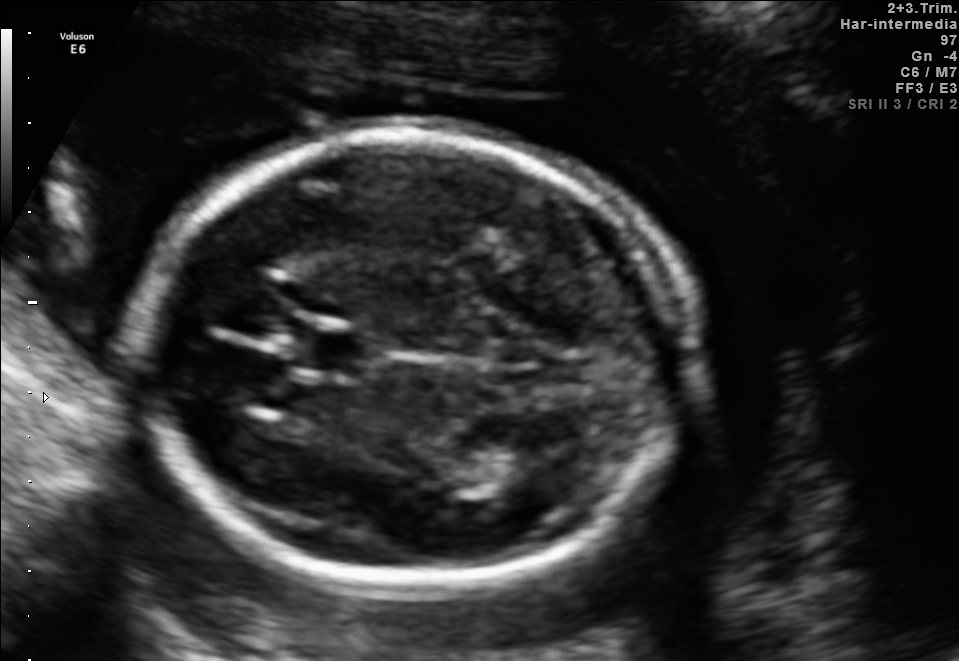
Fetal brain, trans-thalamic plane. Locate the fetal head and, if visible, the cavum septum pellucidum (CSP) and lateral ventricle (LV). Give bounding boxes as [x1,y1,x2,y2].

Head: [142,133,687,586]
CSP: [295,326,368,377]
Lateral ventricle: [471,428,569,499]